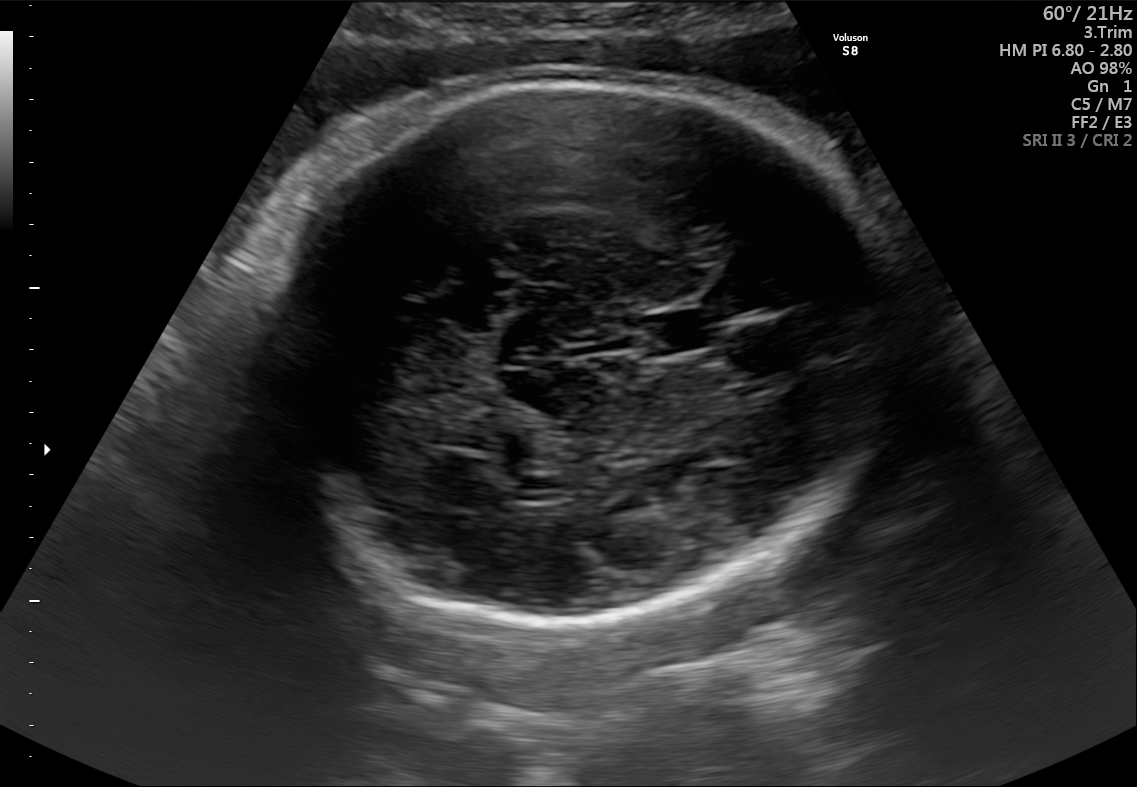
Fetal brain, trans-thalamic plane. Locate the cavum septum pellucidum.

CSP: [641,302,731,359]